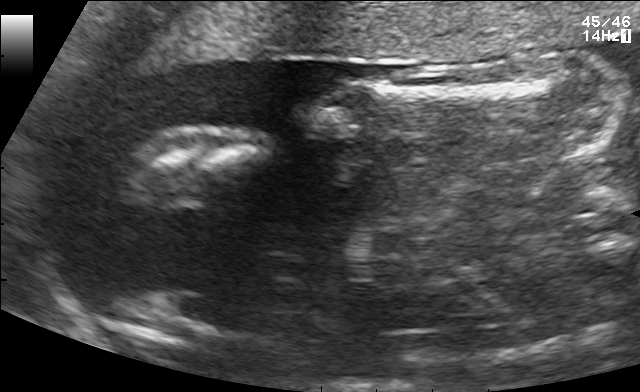
Classify this ultrasound image as one of these — fetal abdomen, fetal brain, fetal femur, fetal thorax, maternal cervix, or other. If it's fetal brain and one of the three standard brain planes (trans-thalamic, trans-cerebellum, trans-ventricular), name which.

Fetal femur